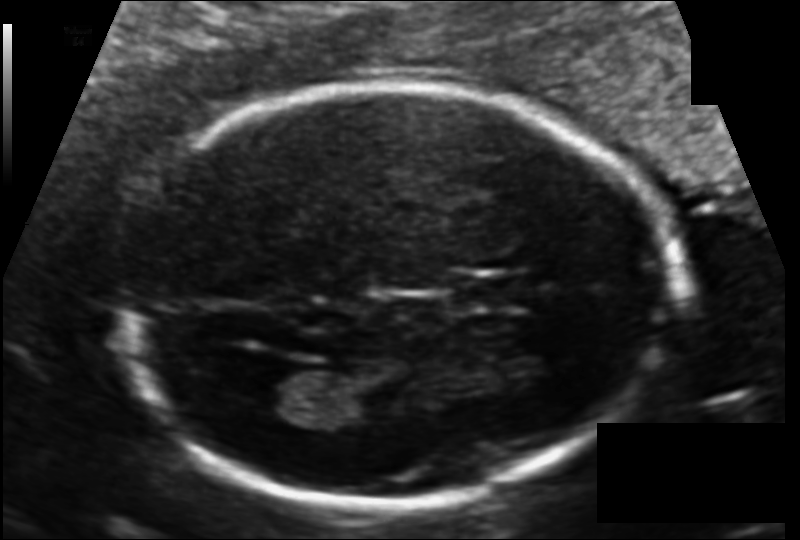
Fetal head ultrasound. Image width: 90.0 mm. Where is the cavum septum pellucidum?

CSP bounding box: [451,276,526,309]